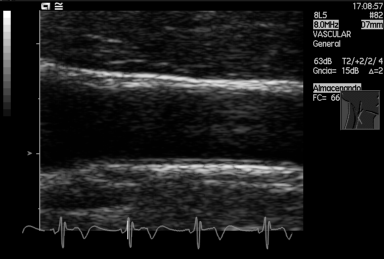
Classify this ultrasound image as one of these — fetal abdomen, fetal brain, fetal femur, fetal thorax, maternal cervix, or other. If it's fetal brain and one of the three standard brain planes (trans-thalamic, trans-cerebellum, trans-ventricular), name which.

Other